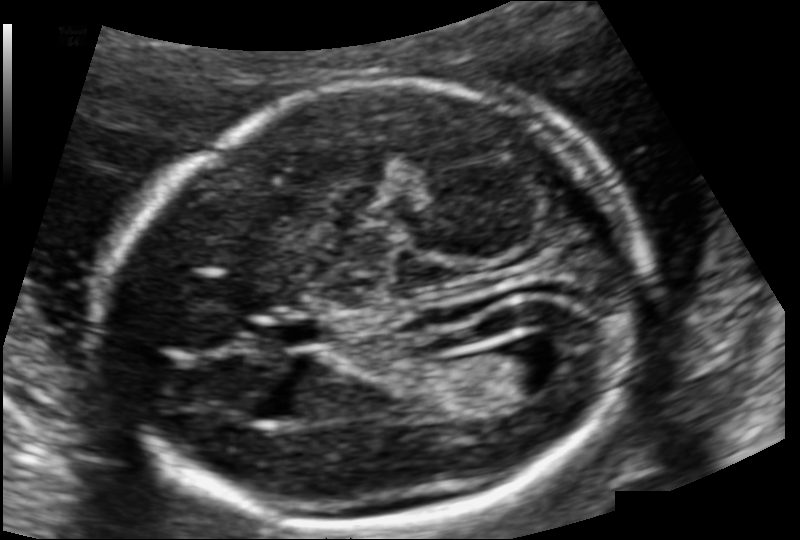
In this fetal head ultrasound, give the bounding box of the cavum septum pellucidum. Image width: 89.0 mm.

[273,316,330,349]